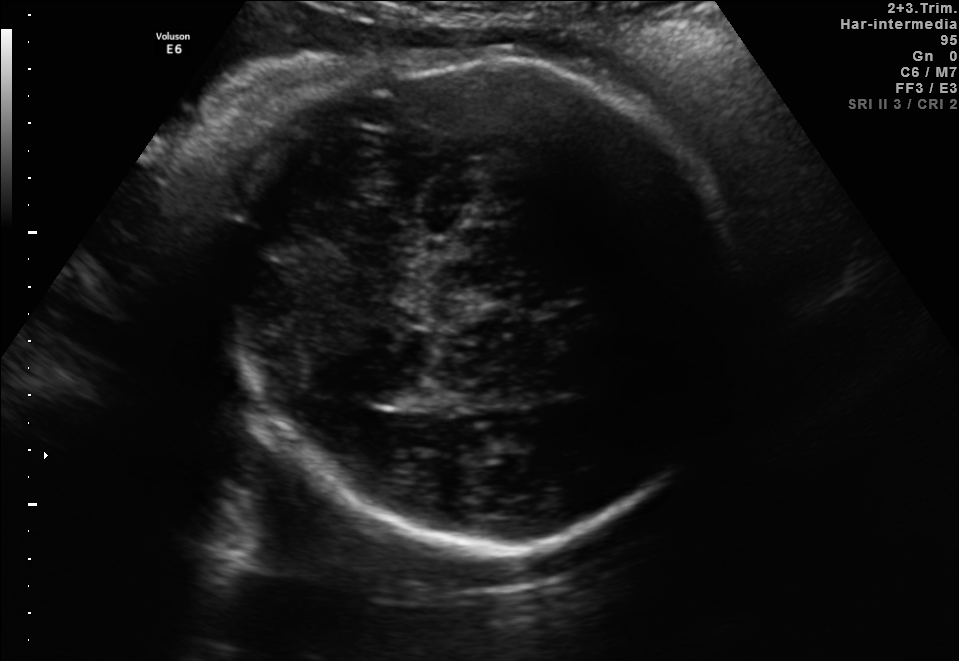
Fetal brain, trans-thalamic plane. Locate the fetal head and, if visible, the cavum septum pellucidum (CSP) and lateral ventricle (LV). Give bounding boxes as [x1,y1,x2,y2].

Head: [218,56,735,549]